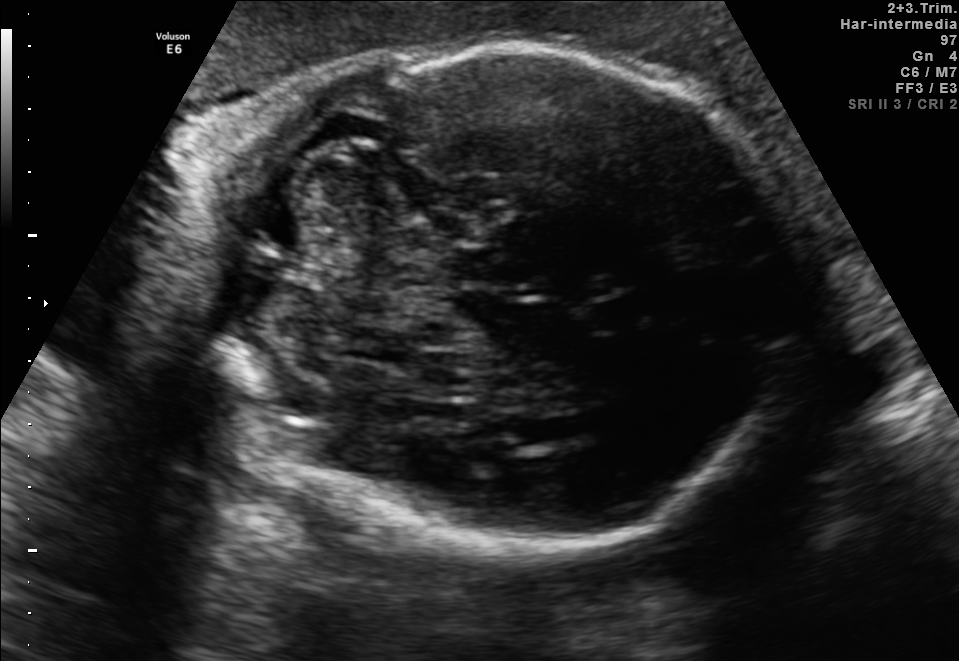
In this fetal brain, trans-cerebellum plane, give the bounding box of the fetal head.

[200,48,797,551]